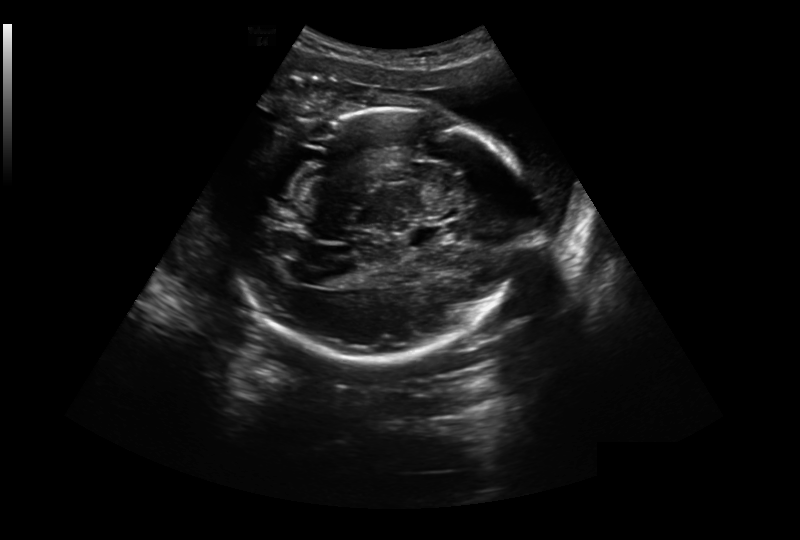
Estimate the fetal head circumference from this 2D ultrasound. Image width: 243.0 mm.

Head circumference: 270.5 mm.